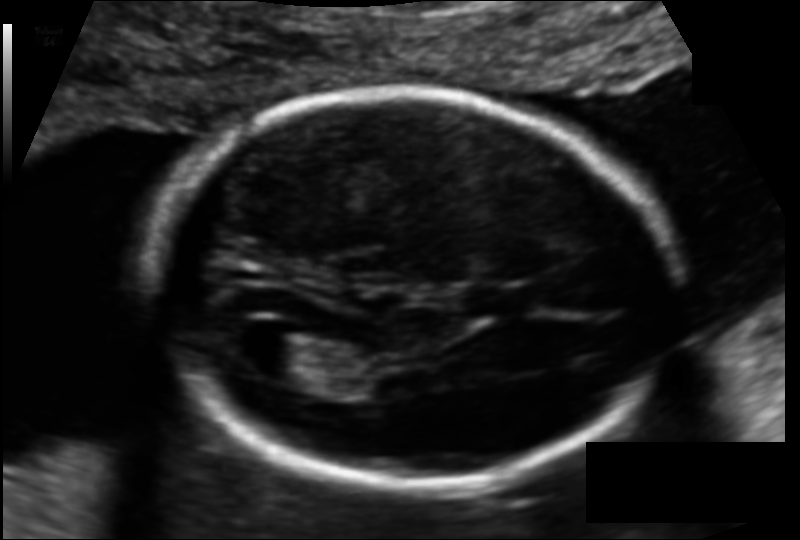
Fetal head ultrasound. Image width: 91.1 mm. Where is the fetal head?

Head bounding box: [152,89,673,485]